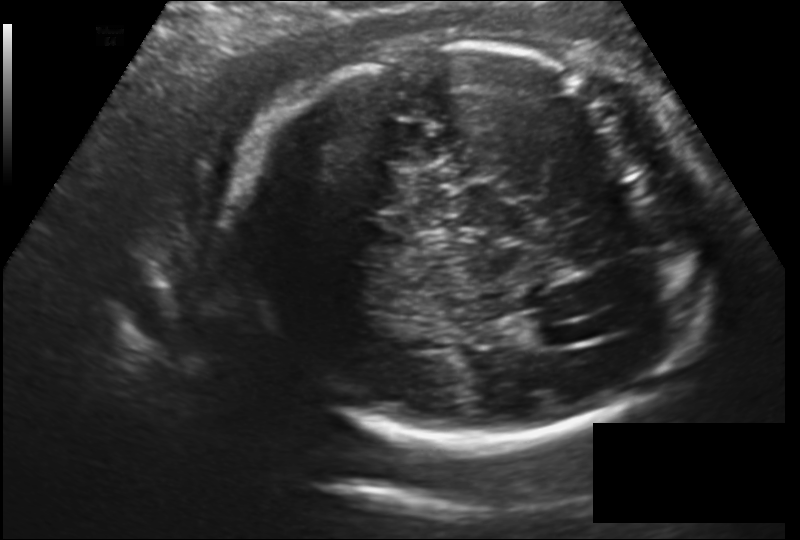
What is the fetal head circumference? Image width is 142.0 mm.

250.6 mm